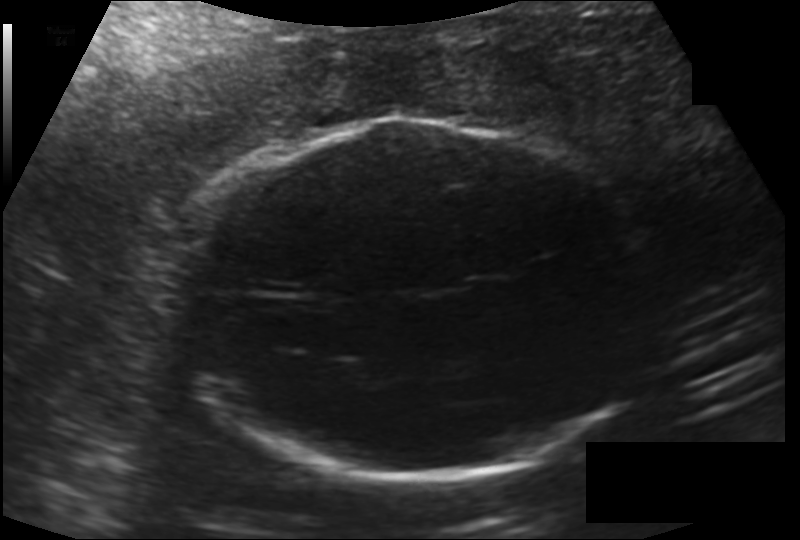
In this fetal head ultrasound, give the bounding box of the fetal head. Image width: 140.8 mm.

[169,119,653,475]